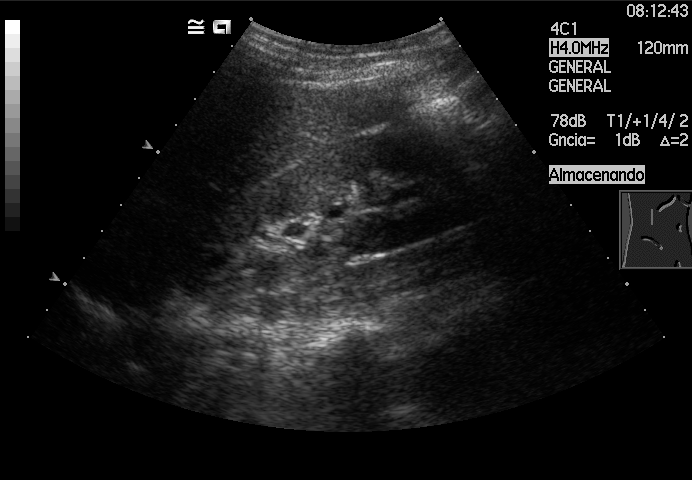
This is a 2D ultrasound frame. Does it show fetal abdomen, fetal brain, fetal femur, fetal thorax, maternal cervix, or other? If it's fetal brain and one of the three standard brain planes (trans-thalamic, trans-cerebellum, trans-ventricular), name which.

Other